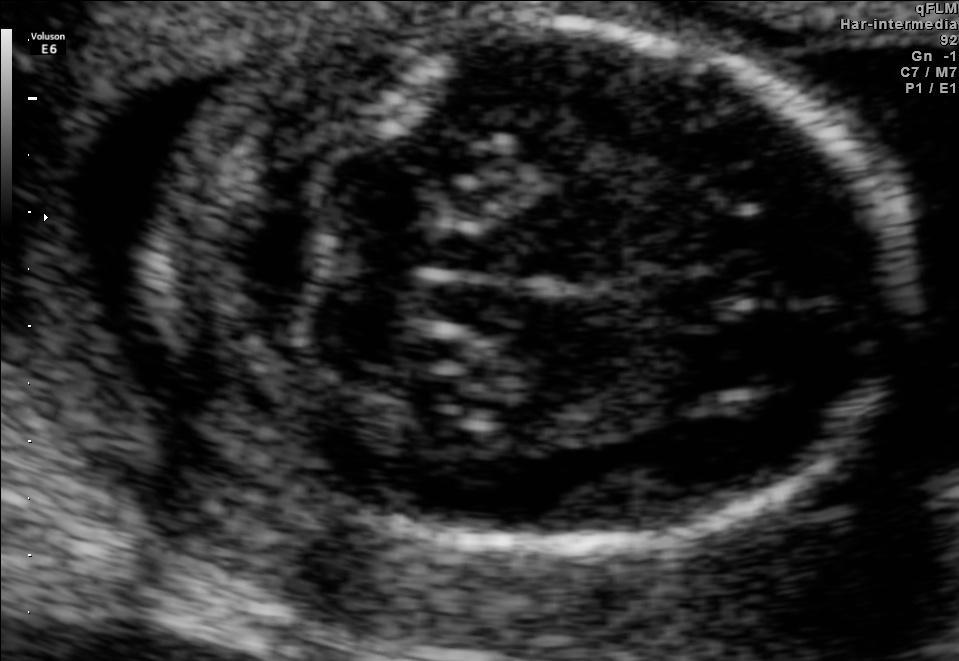
In this fetal brain, trans-cerebellum plane, give the bounding box of the fetal head.

[154,19,907,540]